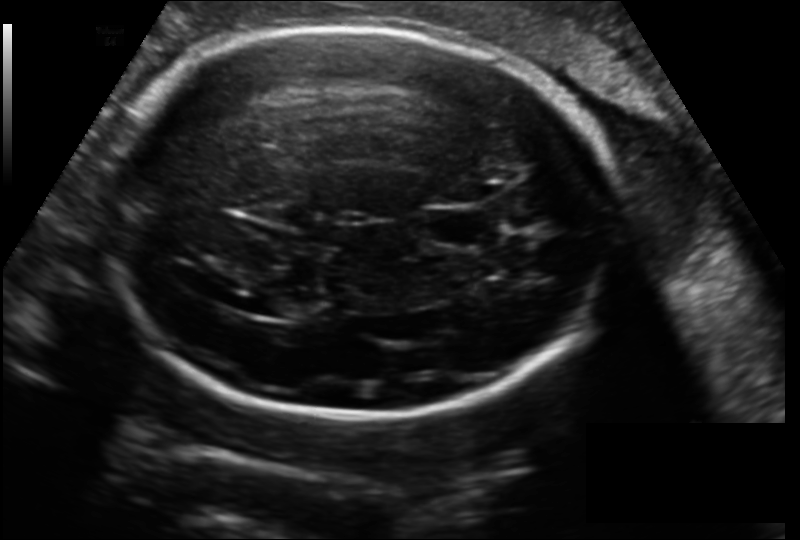
Estimate the fetal head circumference from this 2D ultrasound.

Head circumference: 259.5 mm (image width 142.1 mm).